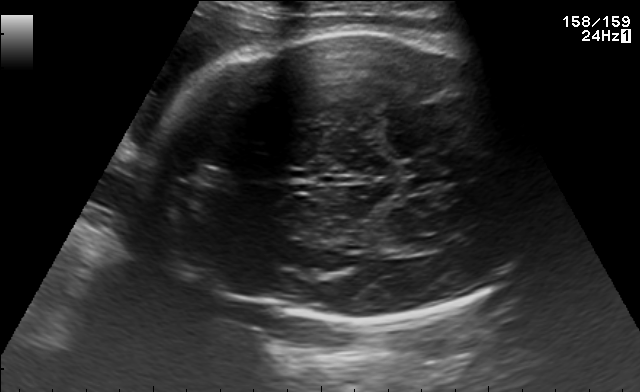
Which standard ultrasound plane is shown: fetal abdomen, fetal brain, fetal femur, fetal thorax, maternal cervix, or other? If it's fetal brain and one of the three standard brain planes (trans-thalamic, trans-cerebellum, trans-ventricular), name which.

Fetal brain (trans-thalamic plane)